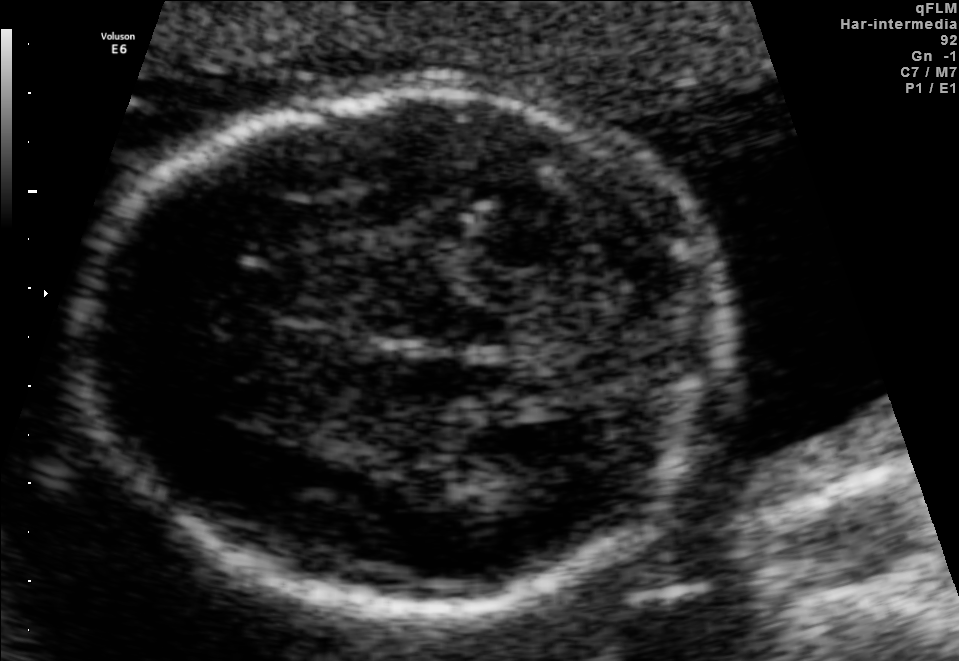
Fetal brain, trans-thalamic plane. Locate the fetal head and, if visible, the cavum septum pellucidum (CSP) and lateral ventricle (LV). Give bounding boxes as [x1,y1,x2,y2].

Head: [77,91,740,604]